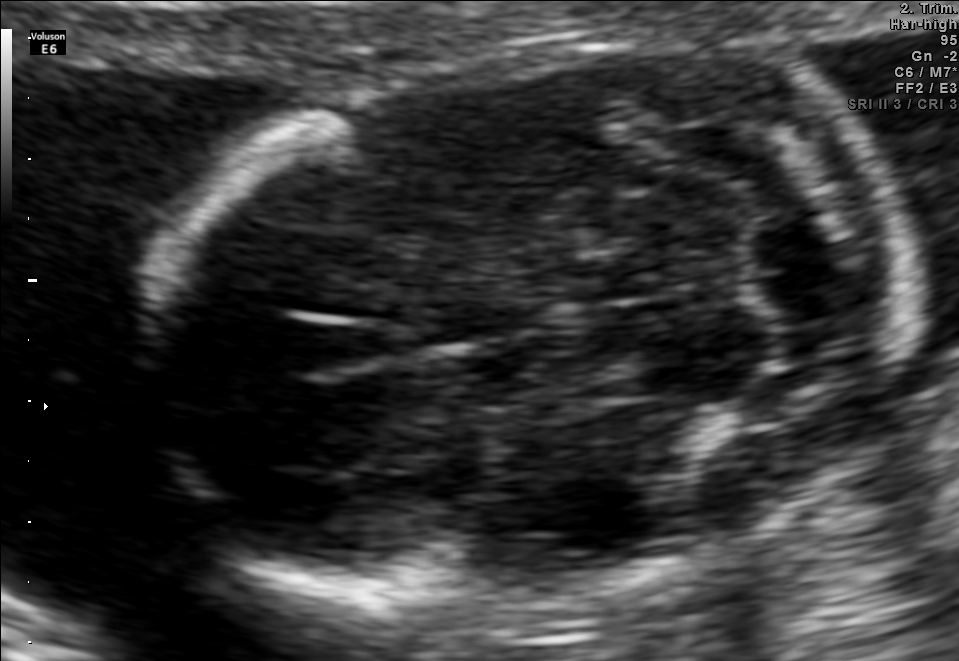
In this fetal brain, trans-cerebellum plane, give the bounding box of the fetal head.

[147,37,908,608]